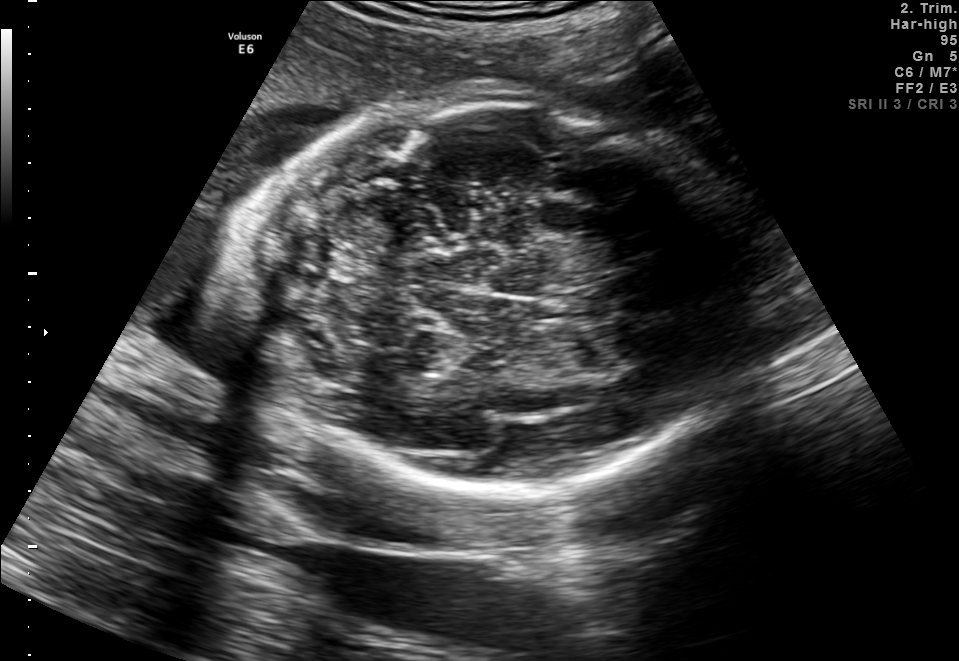
Fetal brain, trans-thalamic plane. Where is the fetal head?

Head bounding box: [225,93,758,494]